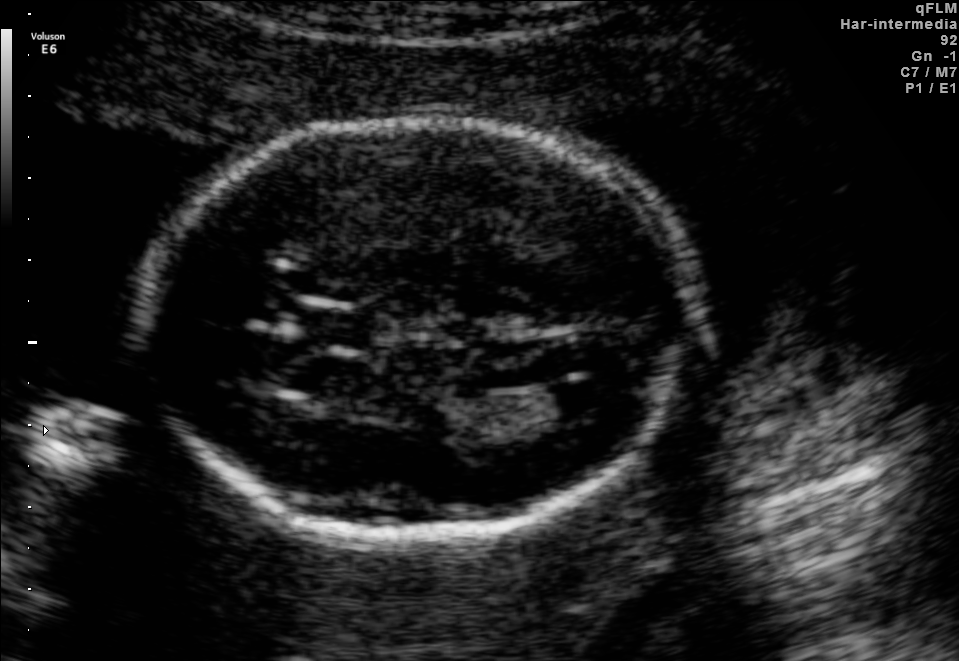
In this fetal brain, trans-ventricular plane, give the bounding box of the lateral ventricle.

[541,376,619,424]